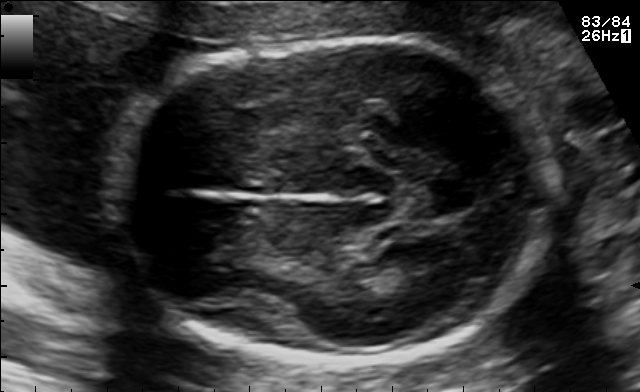
This is a 2D ultrasound frame. Does it show fetal abdomen, fetal brain, fetal femur, fetal thorax, maternal cervix, or other? If it's fetal brain and one of the three standard brain planes (trans-thalamic, trans-cerebellum, trans-ventricular), name which.

Fetal brain (trans-thalamic plane)